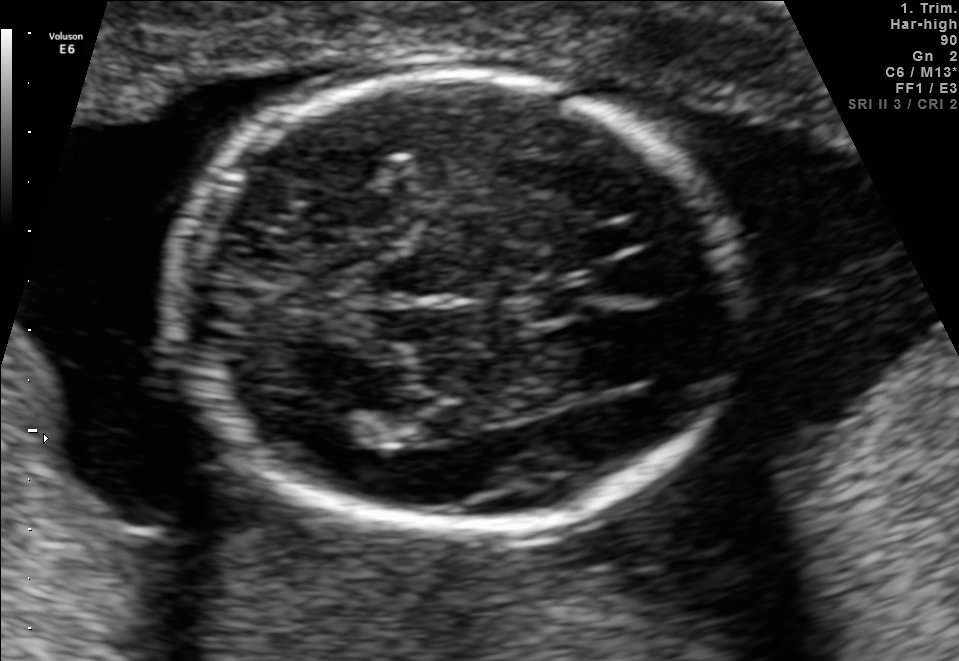
In this fetal brain, trans-thalamic plane, give the bounding box of the lateral ventricle.

[312,409,395,447]